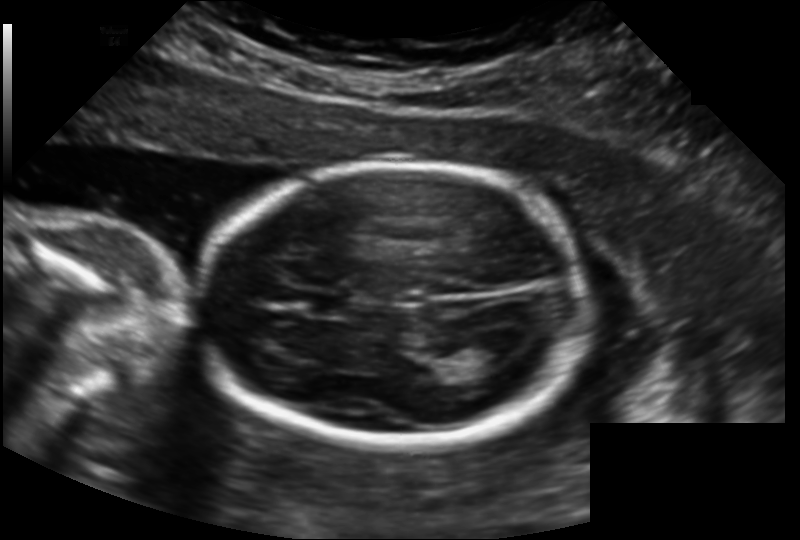
Estimate the fetal head circumference from this 2D ultrasound.

Head circumference: 171.8 mm (image width 126.2 mm).